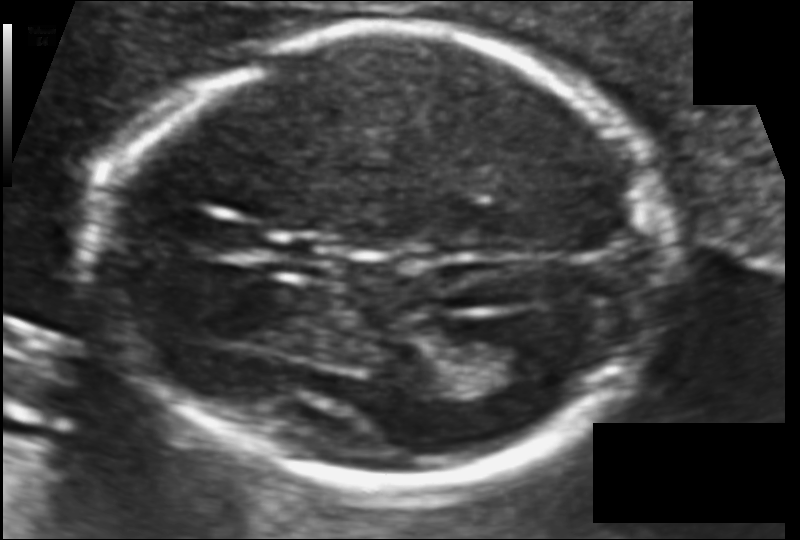
Fetal head ultrasound. Image width: 78.9 mm. Locate the lateral ventricle.

Lateral ventricle: [455,323,552,393]